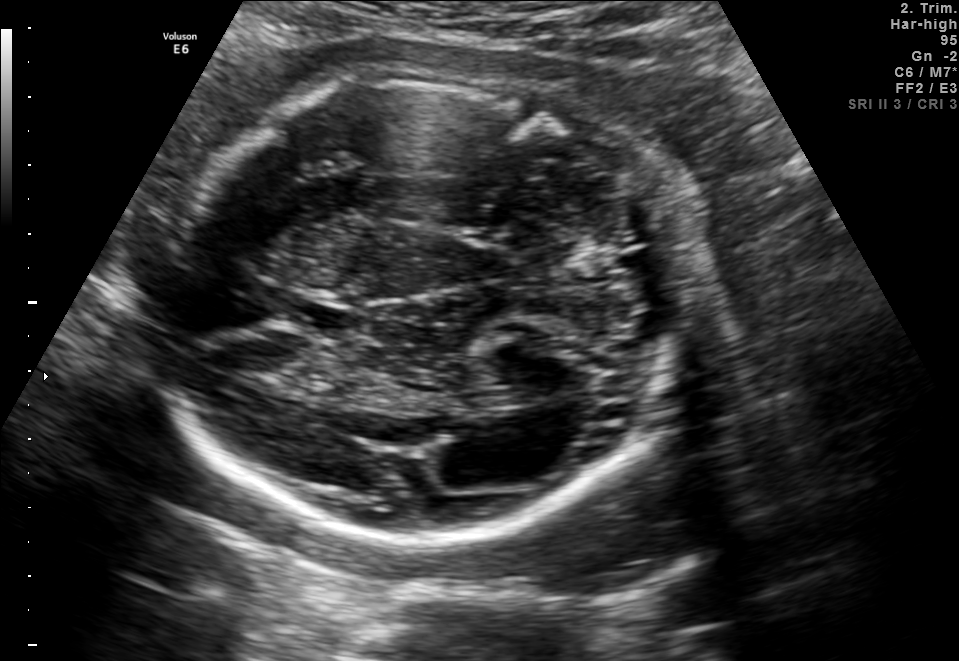
Fetal brain, trans-thalamic plane. Locate the cavum septum pellucidum.

CSP: [290,300,359,341]